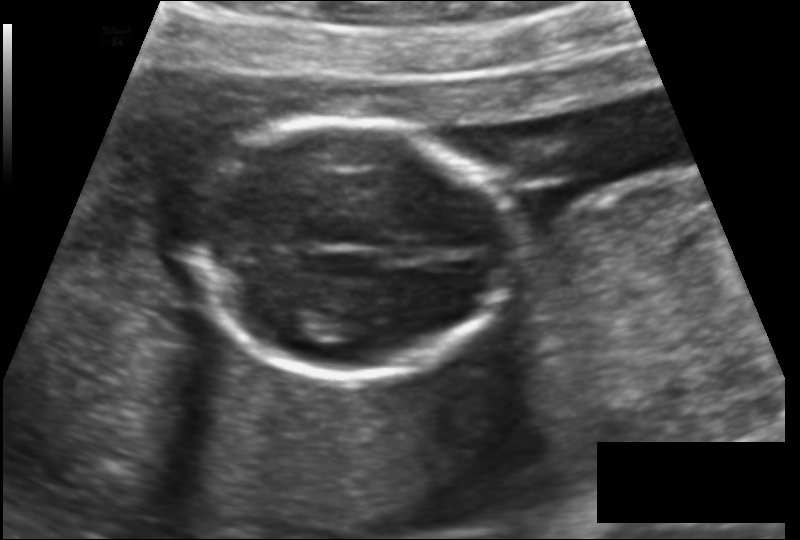
Measure the fetal head circumference shown in this ultrasound image. Image width: 109.0 mm.

Head circumference: 126.2 mm.